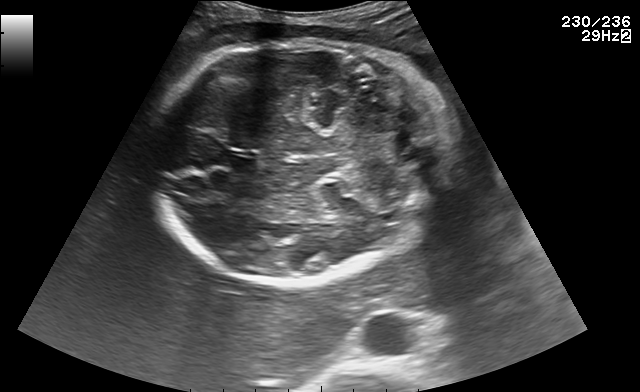
In this fetal brain, trans-cerebellum plane, give bounding boxes for the head outline, cavum septum pellucidum (CSP), and lateral ventricle (LV), where visible.

Head: [150,39,444,284]
CSP: [222,153,258,174]